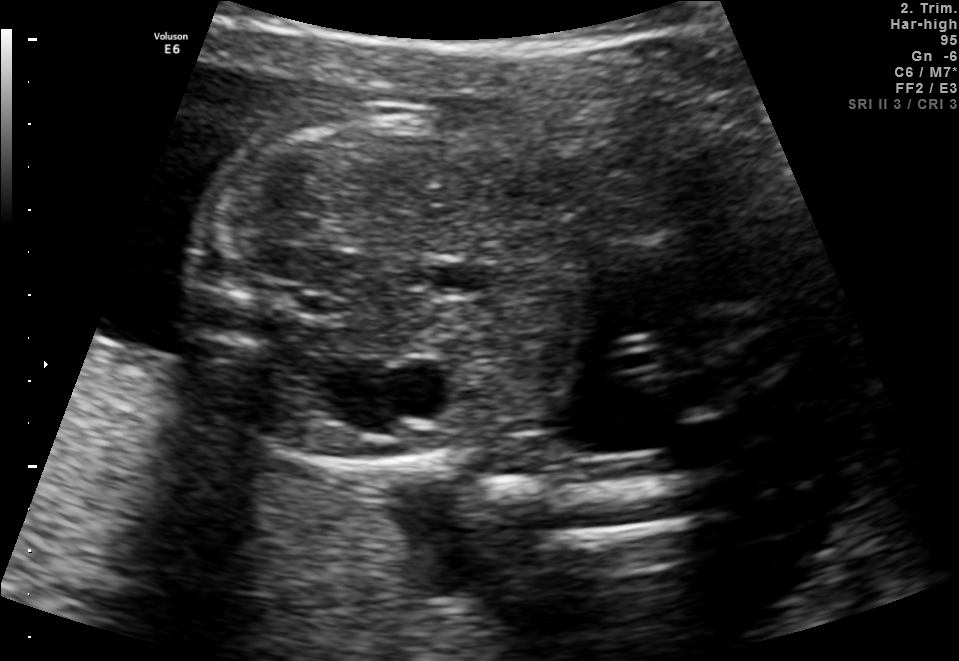
Identify the standard plane in this ultrasound image: fetal abdomen, fetal brain, fetal femur, fetal thorax, maternal cervix, or other. If it's fetal brain and one of the three standard brain planes (trans-thalamic, trans-cerebellum, trans-ventricular), name which.

Fetal abdomen